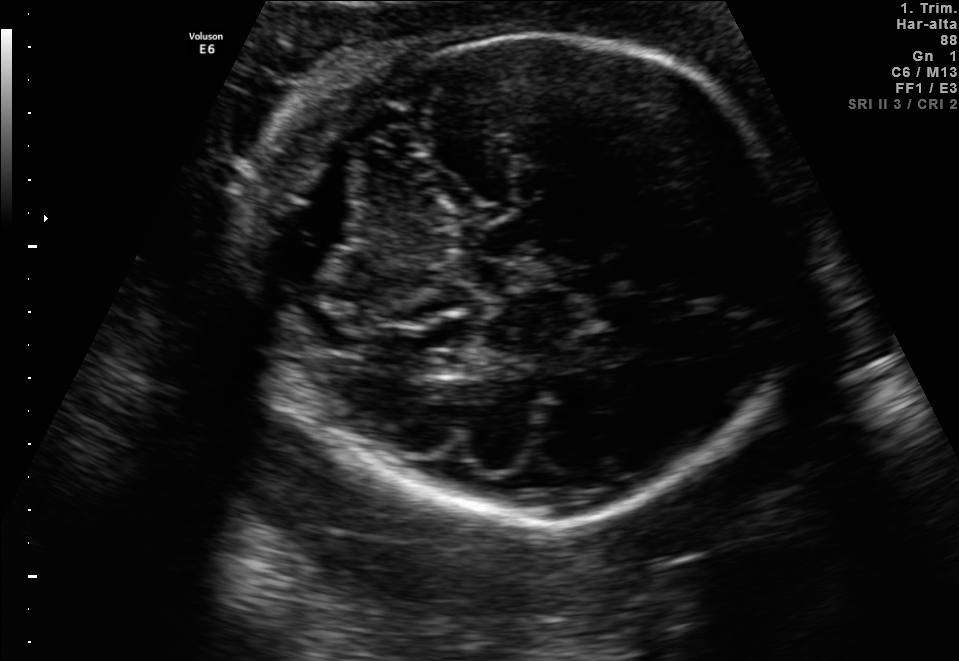
Fetal brain, trans-cerebellum plane. Locate the fetal head.

Head: [249,34,800,521]